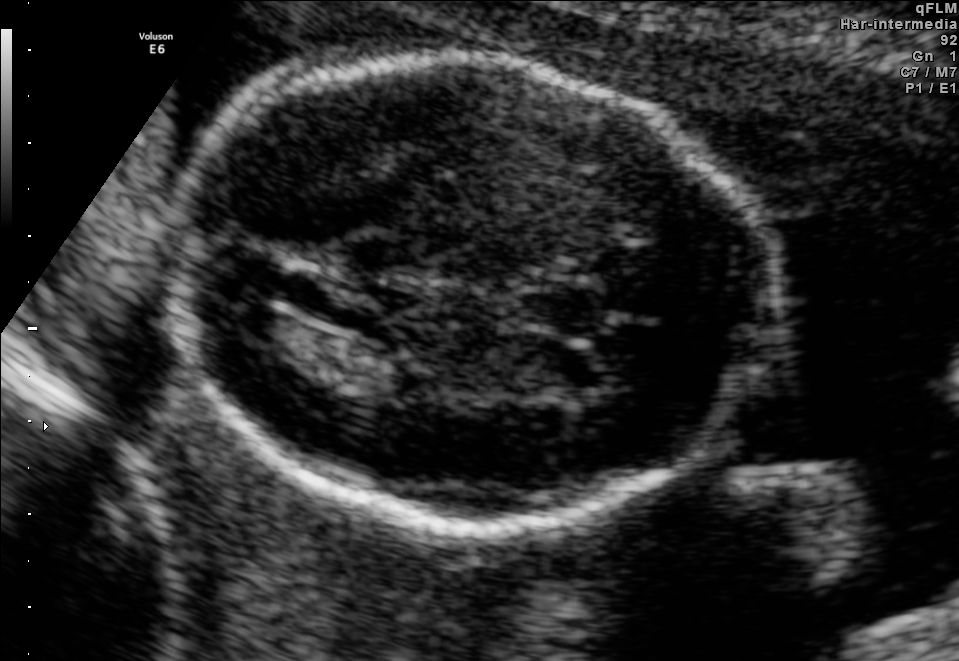
Fetal brain, trans-thalamic plane. Locate the fetal head and, if visible, the cavum septum pellucidum (CSP) and lateral ventricle (LV). Give bounding boxes as [x1,y1,x2,y2].

Head: [177,57,766,528]
CSP: [519,284,603,334]
Lateral ventricle: [214,285,301,355]